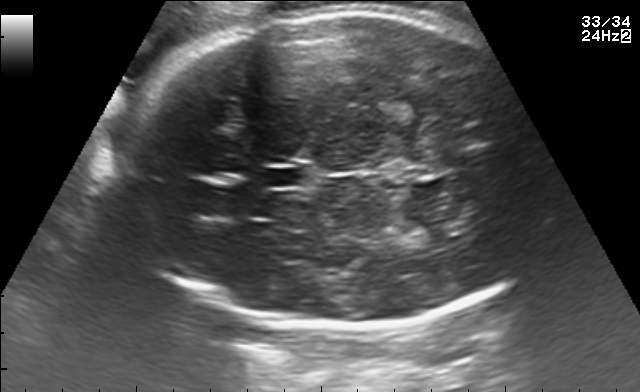
Fetal brain, trans-thalamic plane. Where is the fetal head?

Head bounding box: [119,11,547,329]